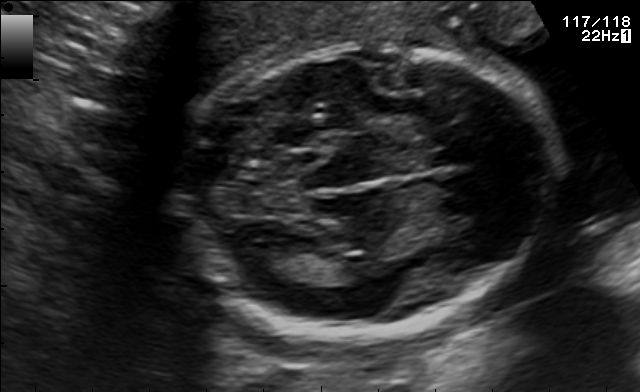
In this fetal brain, trans-thalamic plane, give the bounding box of the fetal head.

[186,43,552,334]